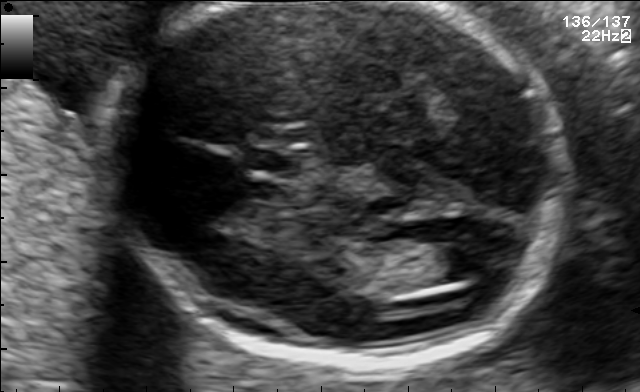
Fetal brain, trans-ventricular plane. Where is the fetal head?

Head bounding box: [97,2,575,368]